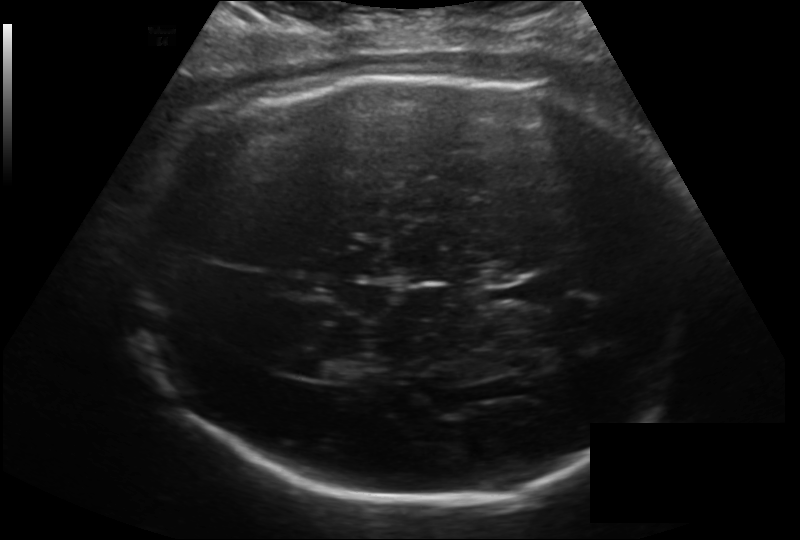
In this fetal head ultrasound, give the bounding box of the cavum septum pellucidum. Image width: 154.4 mm.

[515,265,585,306]